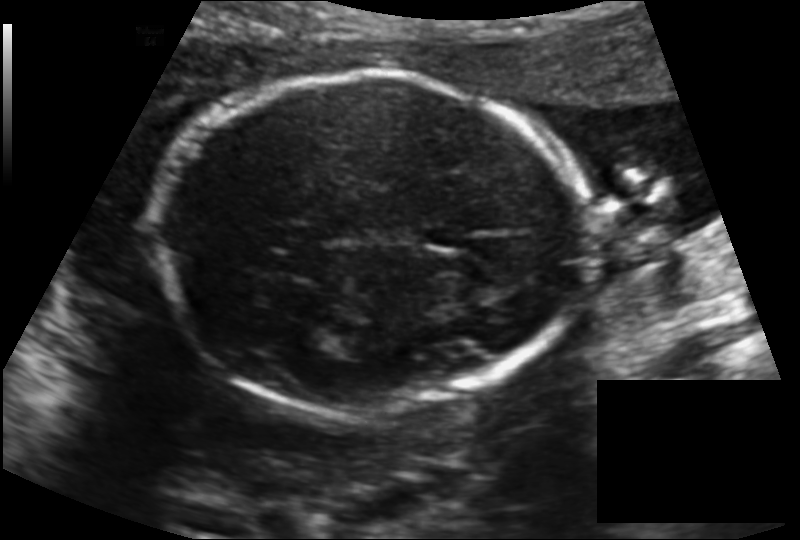
In this fetal head ultrasound, give the bounding box of the cavum septum pellucidum. Image width: 116.2 mm.

[422,222,469,251]